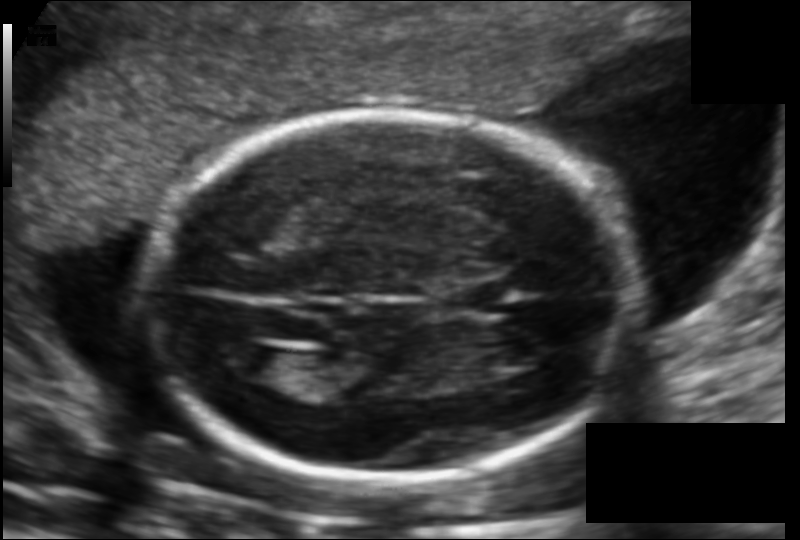
What is the fetal head circumference? Image width is 98.4 mm.

168.9 mm